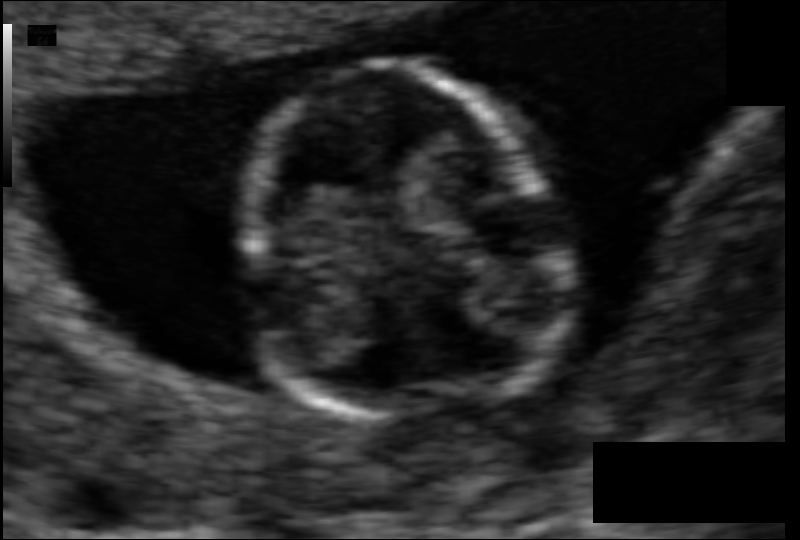
What is the fetal head circumference? Image width is 49.5 mm.

72.0 mm